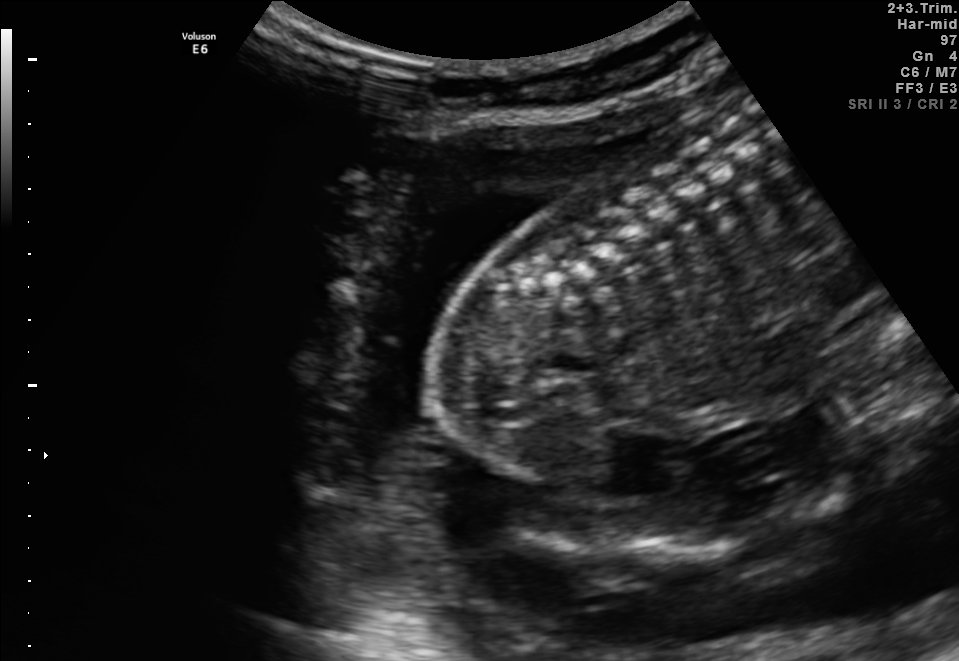
Classify this ultrasound image as one of these — fetal abdomen, fetal brain, fetal femur, fetal thorax, maternal cervix, or other. If it's fetal brain and one of the three standard brain planes (trans-thalamic, trans-cerebellum, trans-ventricular), name which.

Other